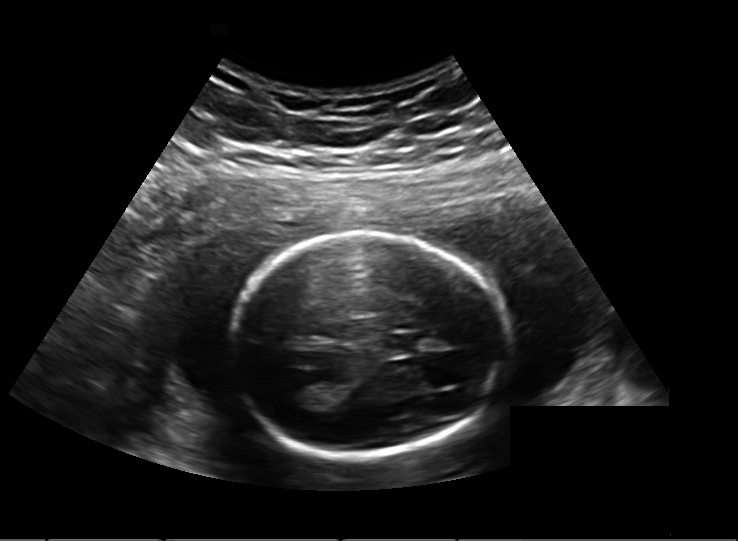
Fetal head ultrasound. Image width: 149.5 mm. Give [x1,y1,x2,y2] bounding boxes for each visible structure among: fetal head, CSP, LV.

Head: [232,232,503,456]
CSP: [385,332,418,355]
Lateral ventricle: [282,377,319,409]